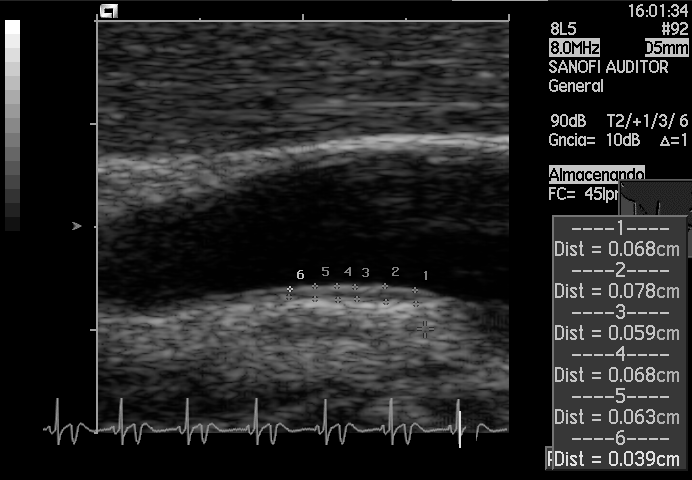
Which standard ultrasound plane is shown: fetal abdomen, fetal brain, fetal femur, fetal thorax, maternal cervix, or other? If it's fetal brain and one of the three standard brain planes (trans-thalamic, trans-cerebellum, trans-ventricular), name which.

Other